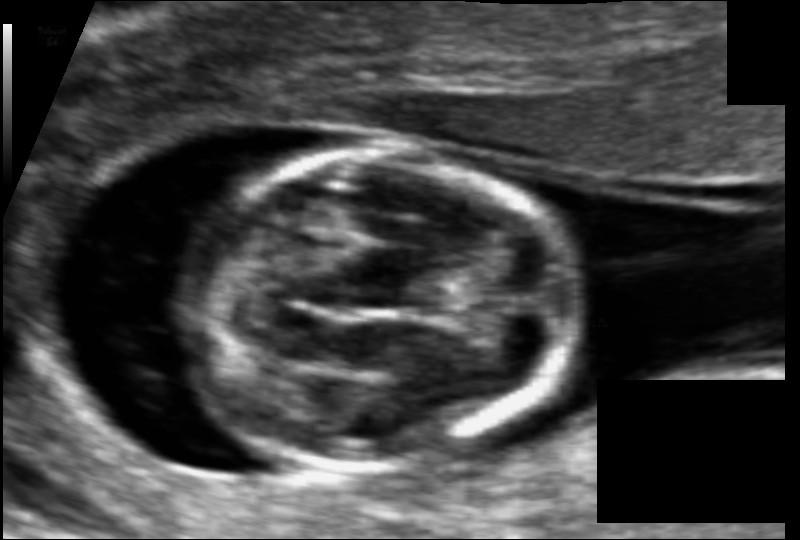
Estimate the fetal head circumference from this 2D ultrasound. Image width: 53.6 mm.

Head circumference: 79.0 mm.